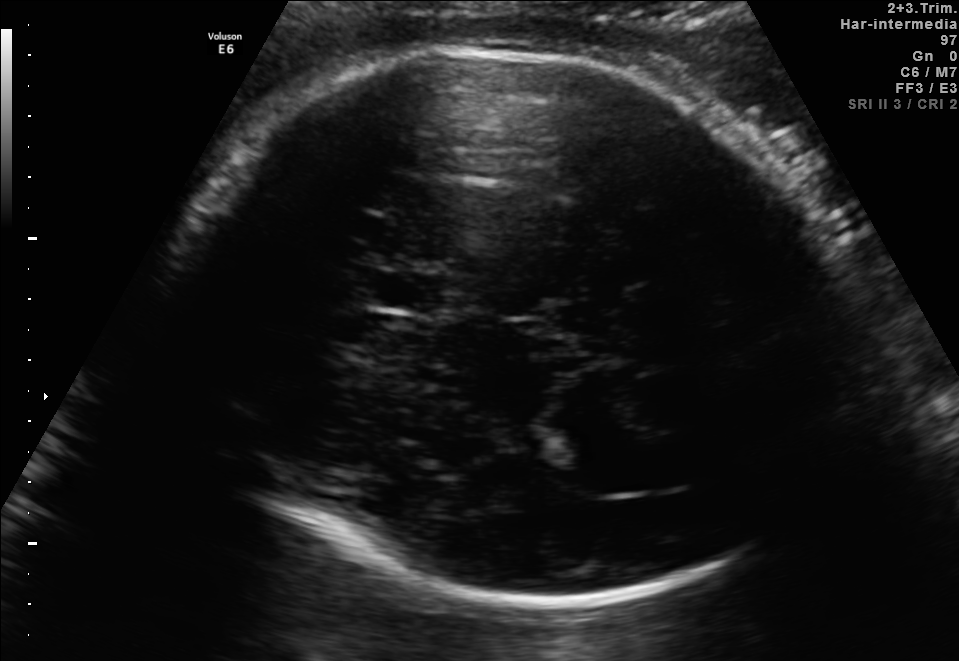
In this fetal brain, trans-thalamic plane, give the bounding box of the lateral ventricle.

[560,442,680,499]